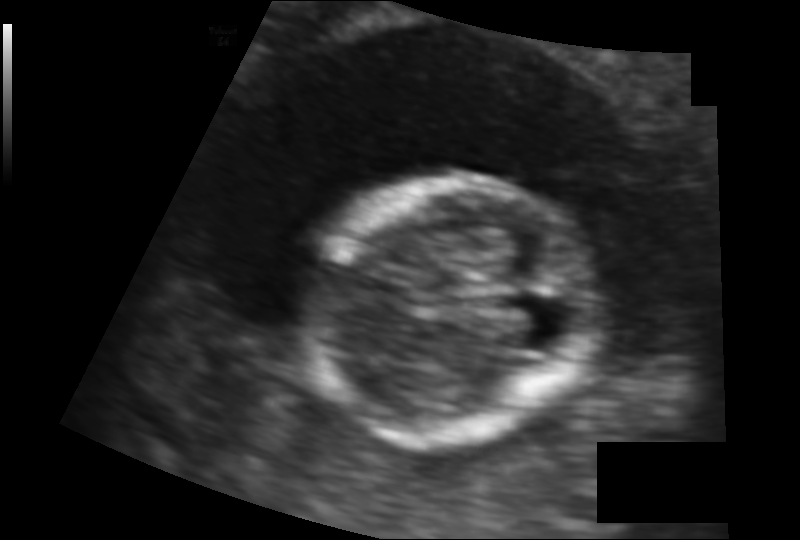
Estimate the fetal head circumference from this 2D ultrasound. Image width: 82.1 mm.

Head circumference: 94.3 mm.